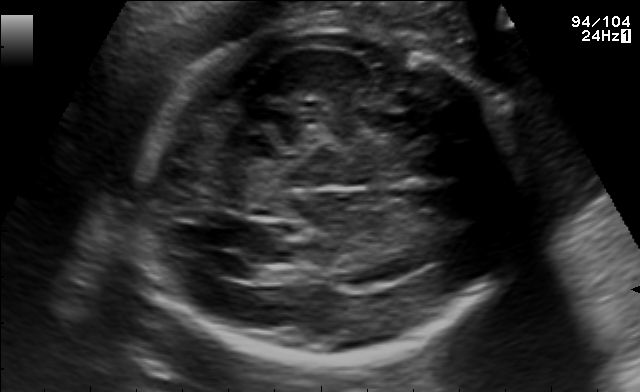
Fetal brain, trans-ventricular plane. Locate the fetal head.

Head: [124,21,544,364]